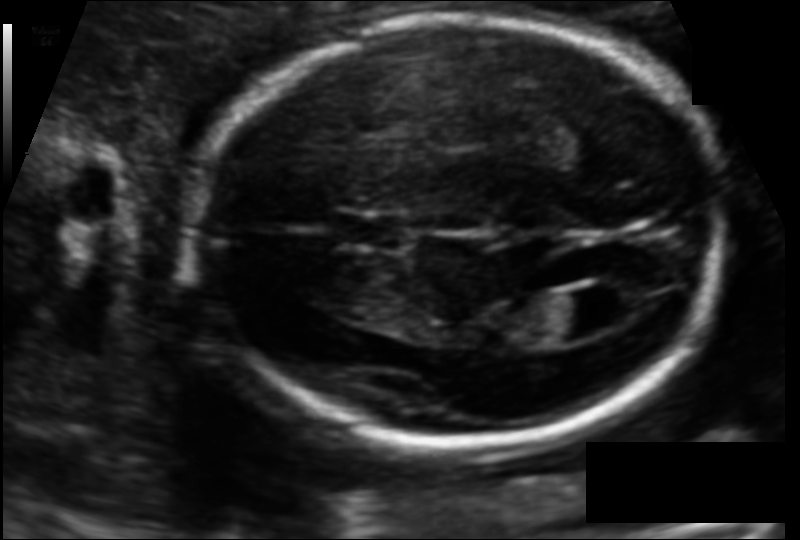
Fetal head ultrasound. Image width: 90.0 mm. Where is the lateral ventricle?

Lateral ventricle bounding box: [543,281,630,345]